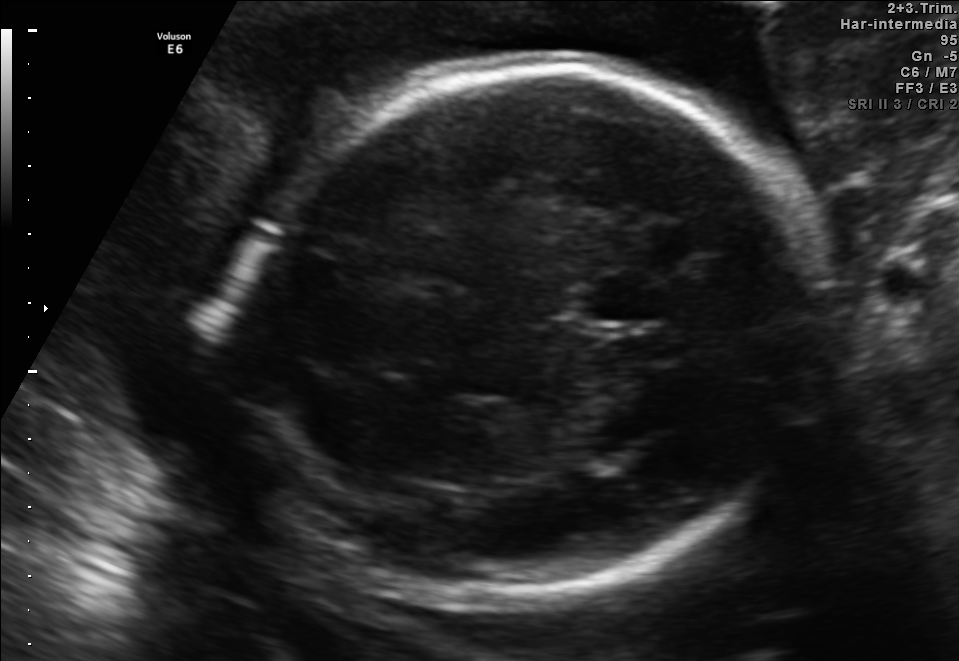
In this fetal brain, trans-thalamic plane, give bounding boxes for the head outline, cavum septum pellucidum (CSP), and lateral ventricle (LV), where visible.

Head: [233,65,804,608]